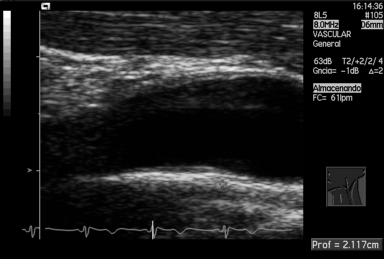
Identify the standard plane in this ultrasound image: fetal abdomen, fetal brain, fetal femur, fetal thorax, maternal cervix, or other. If it's fetal brain and one of the three standard brain planes (trans-thalamic, trans-cerebellum, trans-ventricular), name which.

Other